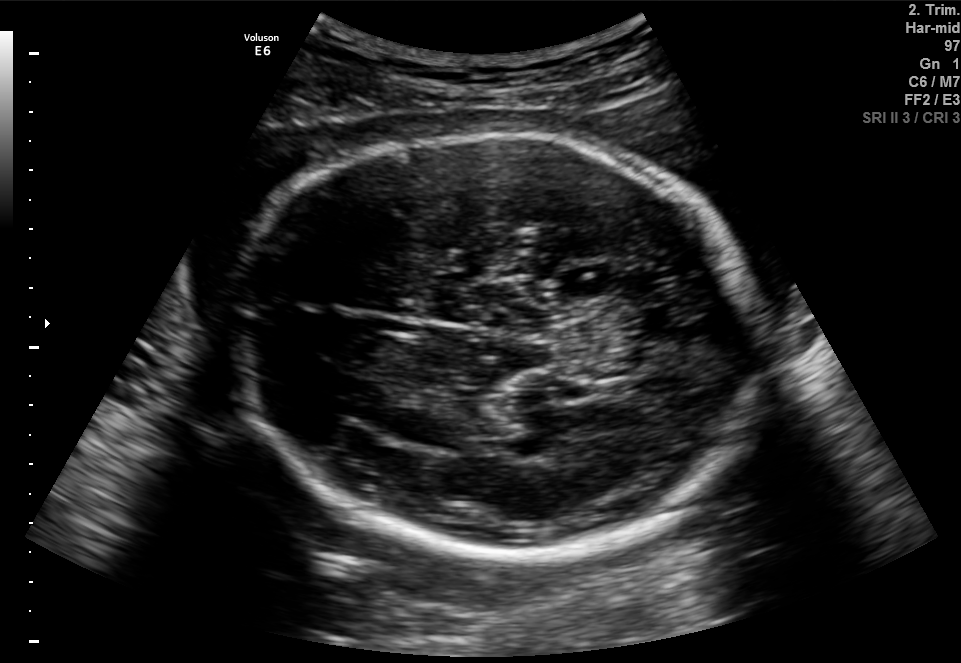
Fetal brain, trans-thalamic plane. Locate the fetal head.

Head: [229,132,756,557]